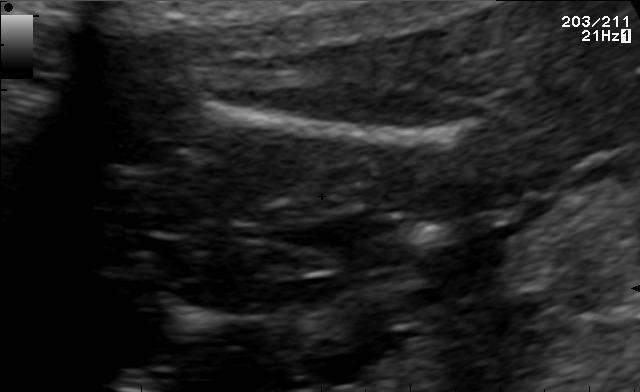
Which standard ultrasound plane is shown: fetal abdomen, fetal brain, fetal femur, fetal thorax, maternal cervix, or other? If it's fetal brain and one of the three standard brain planes (trans-thalamic, trans-cerebellum, trans-ventricular), name which.

Fetal femur